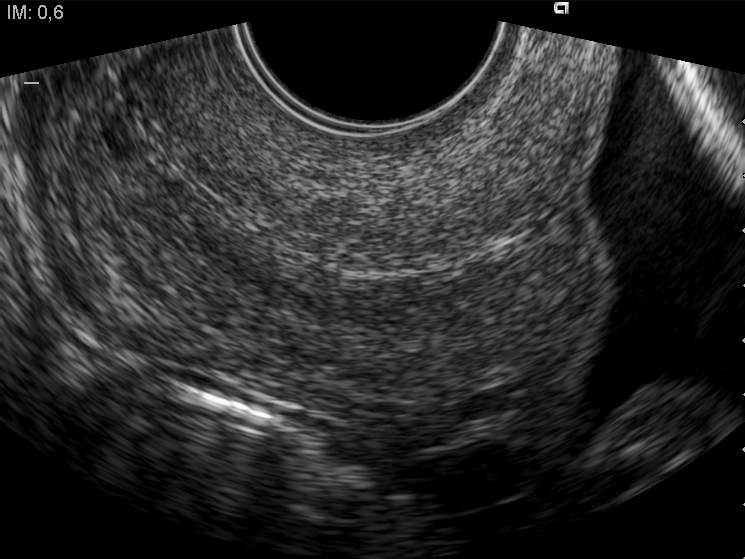
Classify this ultrasound image as one of these — fetal abdomen, fetal brain, fetal femur, fetal thorax, maternal cervix, or other. If it's fetal brain and one of the three standard brain planes (trans-thalamic, trans-cerebellum, trans-ventricular), name which.

Maternal cervix